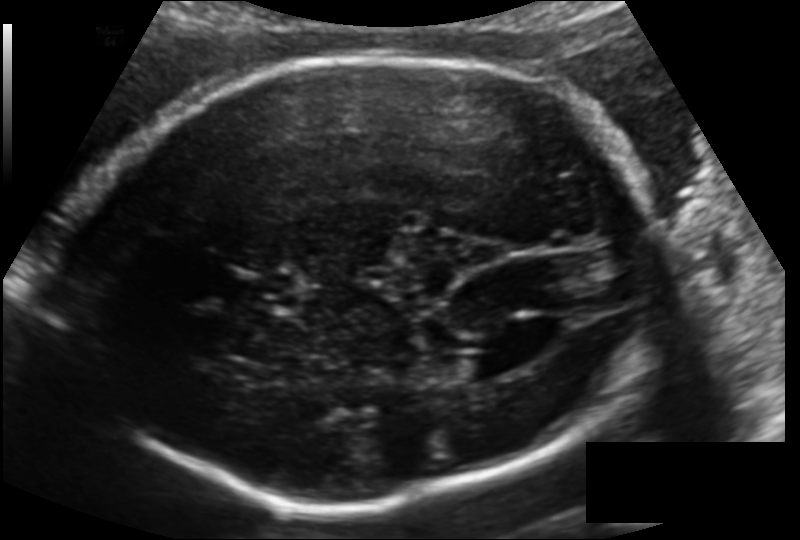
In this fetal head ultrasound, give the bounding box of the lateral ventricle. Image width: 118.6 mm.

[446,346,508,391]